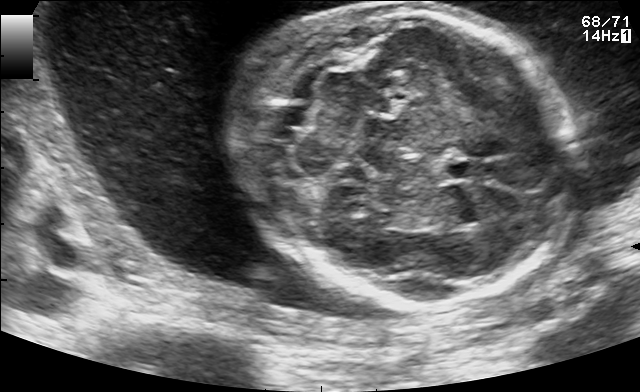
This is a 2D ultrasound frame. Does it show fetal abdomen, fetal brain, fetal femur, fetal thorax, maternal cervix, or other? If it's fetal brain and one of the three standard brain planes (trans-thalamic, trans-cerebellum, trans-ventricular), name which.

Fetal brain (trans-cerebellum plane)